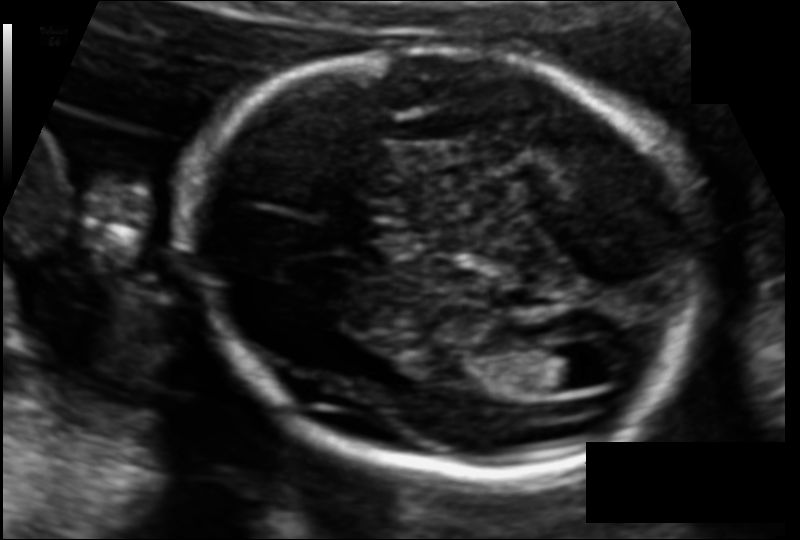
Measure the fetal head circumference shown in this ultrasound image. Image width: 87.7 mm.

Head circumference: 168.0 mm.